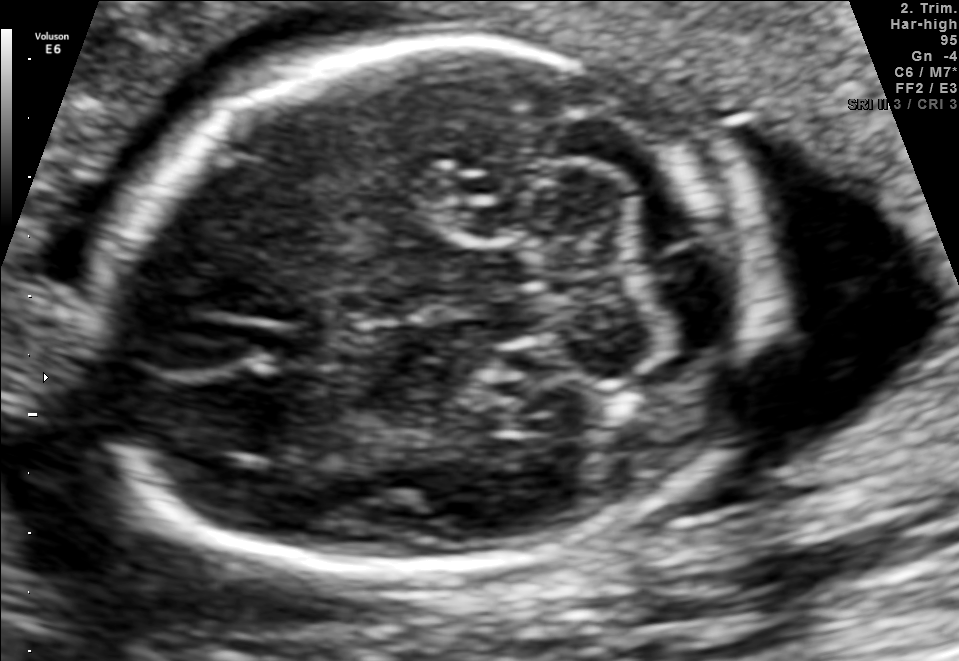
Fetal brain, trans-cerebellum plane. Locate the cavum septum pellucidum.

CSP: [254,324,340,370]